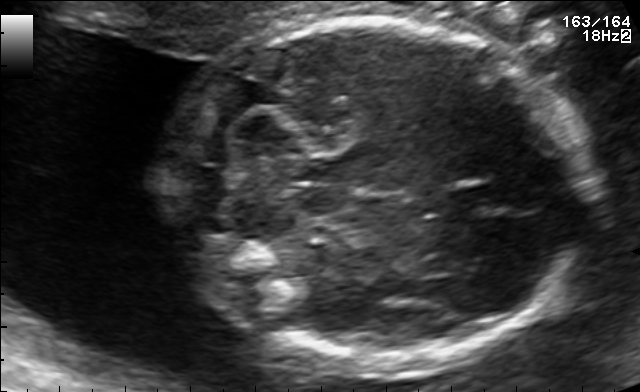
In this fetal brain, trans-cerebellum plane, give the bounding box of the cavum septum pellucidum.

[444,179,503,221]